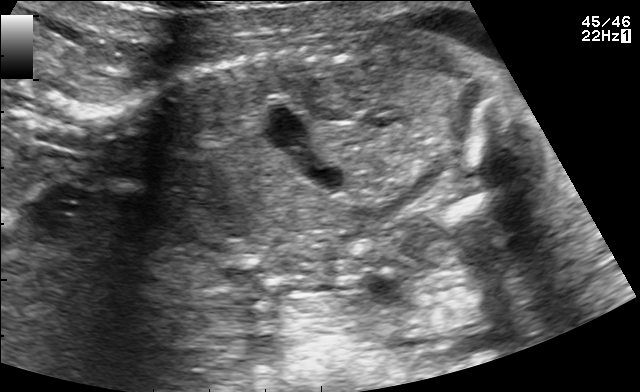
Identify the standard plane in this ultrasound image: fetal abdomen, fetal brain, fetal femur, fetal thorax, maternal cervix, or other. If it's fetal brain and one of the three standard brain planes (trans-thalamic, trans-cerebellum, trans-ventricular), name which.

Other